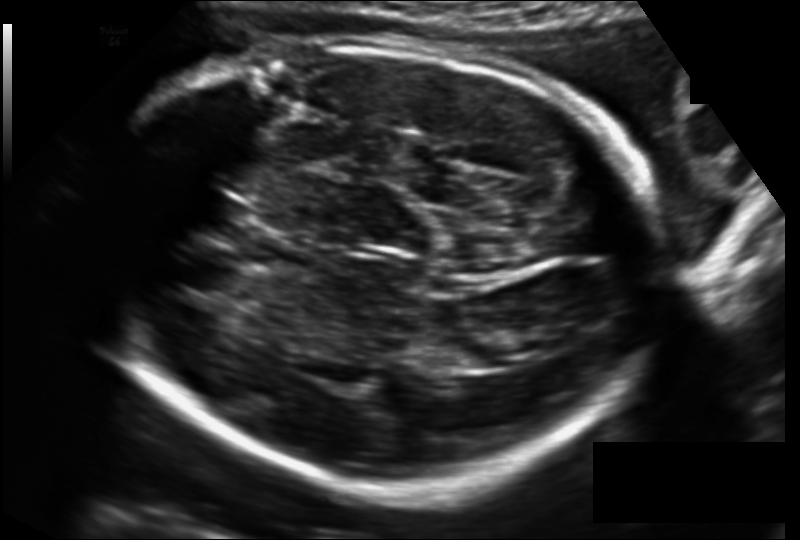
From this fetal ultrasound, estimate the head circumference (image width 133.8 mm).

Head circumference: 275.9 mm.